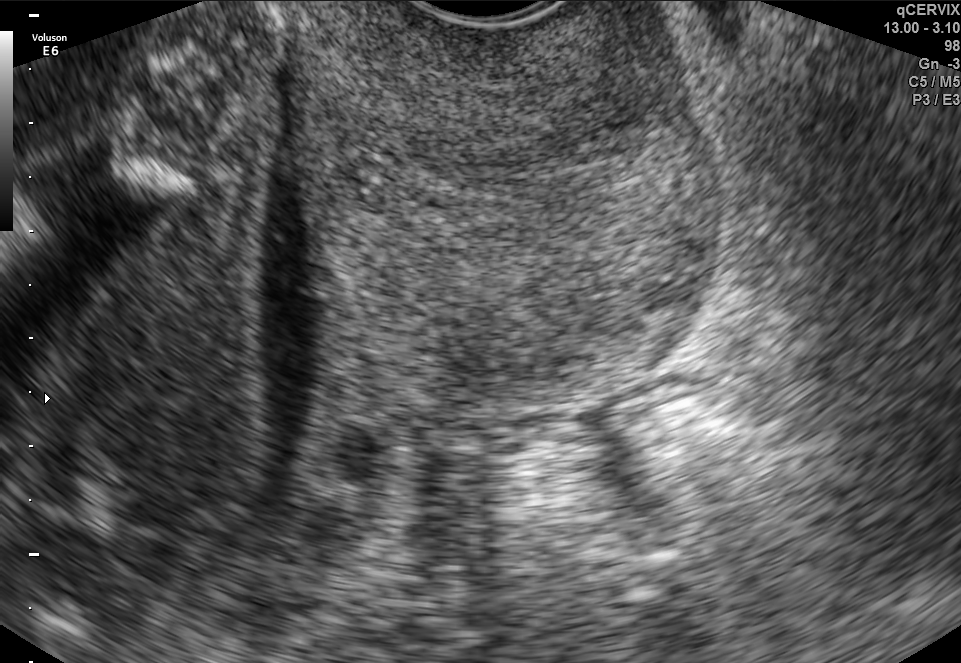
Identify the standard plane in this ultrasound image: fetal abdomen, fetal brain, fetal femur, fetal thorax, maternal cervix, or other. If it's fetal brain and one of the three standard brain planes (trans-thalamic, trans-cerebellum, trans-ventricular), name which.

Maternal cervix